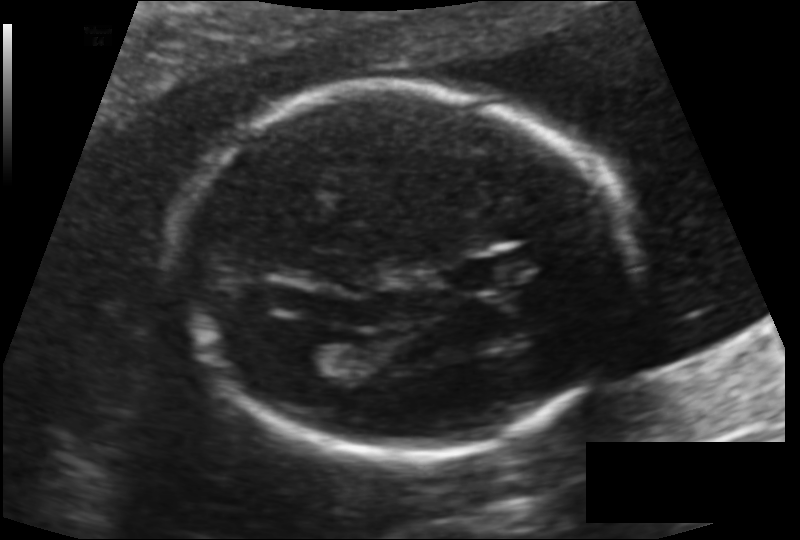
Fetal head ultrasound. Image width: 104.6 mm. Locate the cavum septum pellucidum.

CSP: [445,252,521,297]